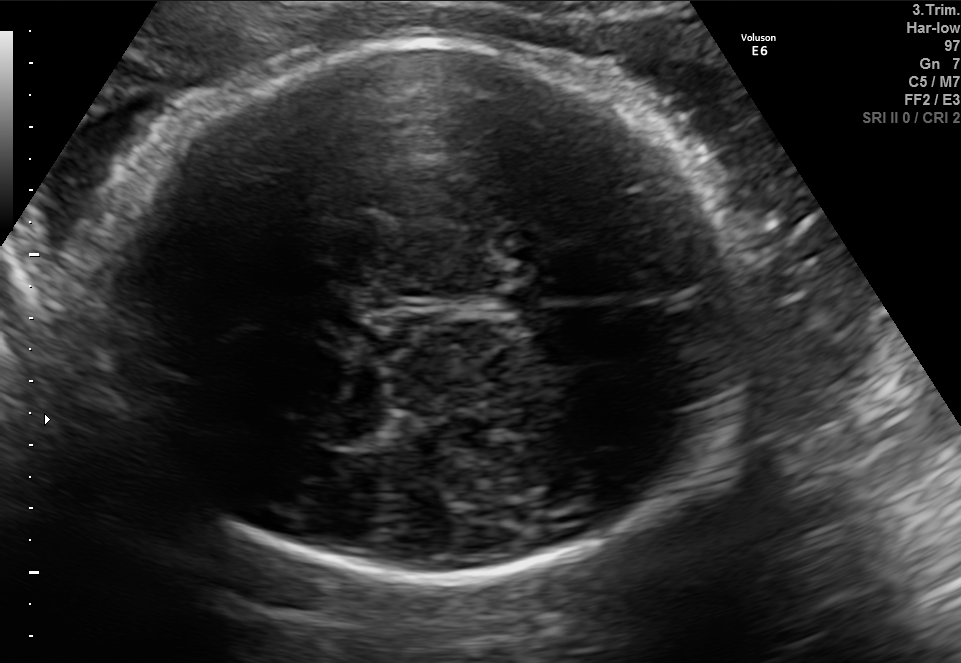
In this fetal brain, trans-thalamic plane, give bounding boxes for the head outline, cavum septum pellucidum (CSP), and lateral ventricle (LV), where visible.

Head: [89,44,746,577]